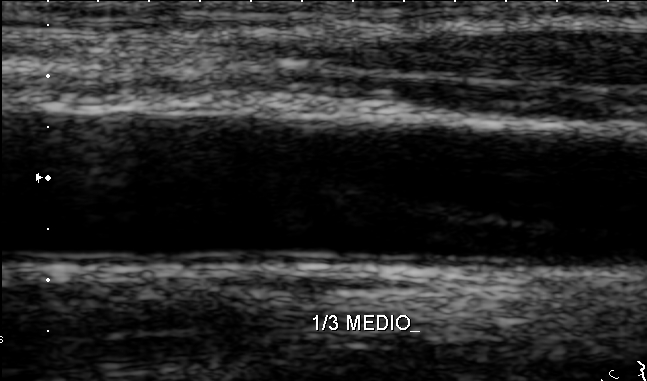
Which standard ultrasound plane is shown: fetal abdomen, fetal brain, fetal femur, fetal thorax, maternal cervix, or other? If it's fetal brain and one of the three standard brain planes (trans-thalamic, trans-cerebellum, trans-ventricular), name which.

Other